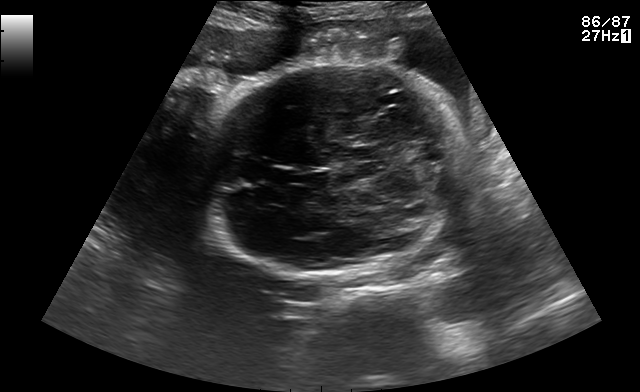
In this fetal brain, trans-thalamic plane, give bounding boxes for the head outline, cavum septum pellucidum (CSP), and lateral ventricle (LV), where visible.

Head: [198,65,470,278]